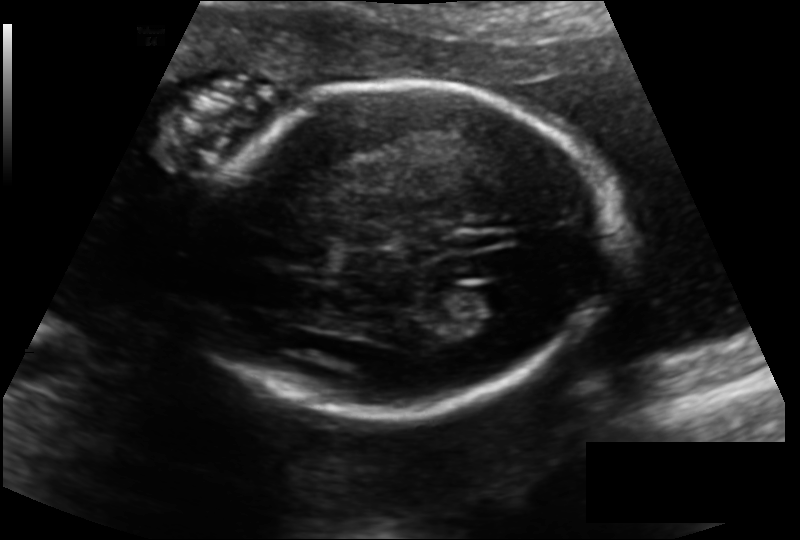
In this fetal head ultrasound, give bounding boxes for the head outline, cavum septum pellucidum (CSP), and lateral ventricle (LV), where visible. Image width: 115.4 mm.

Head: [194,82,613,416]
Lateral ventricle: [454,279,522,323]